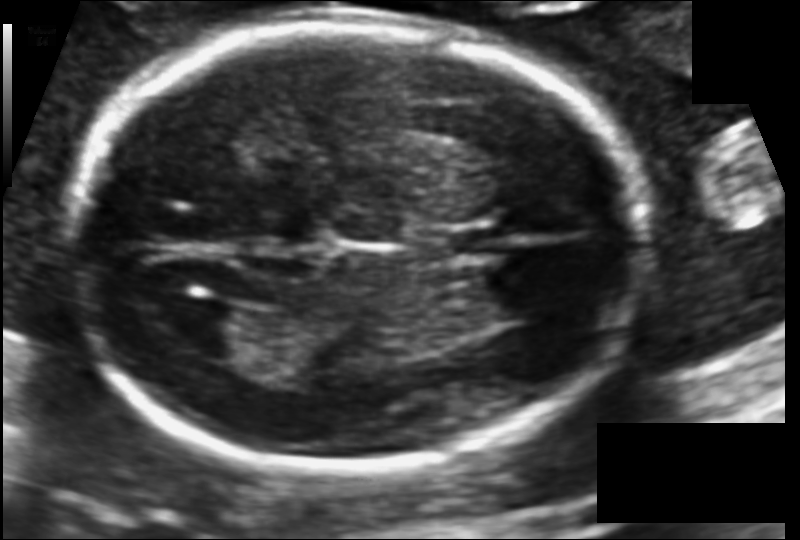
In this fetal head ultrasound, give bounding boxes for the head outline, cavum septum pellucidum (CSP), and lateral ventricle (LV), where visible. Image width: 90.1 mm.

Head: [63,25,650,471]
CSP: [434,221,500,262]
Lateral ventricle: [157,293,251,364]